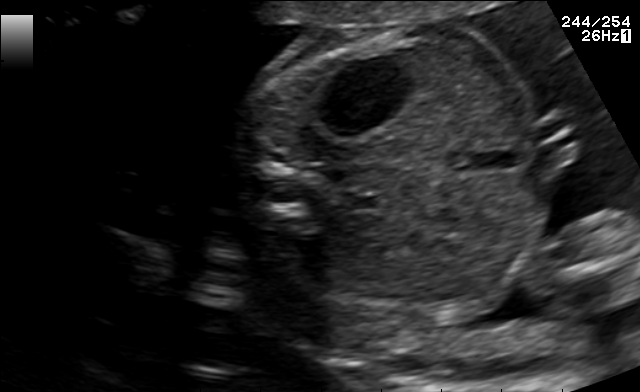
This is a 2D ultrasound frame. Does it show fetal abdomen, fetal brain, fetal femur, fetal thorax, maternal cervix, or other? If it's fetal brain and one of the three standard brain planes (trans-thalamic, trans-cerebellum, trans-ventricular), name which.

Fetal abdomen